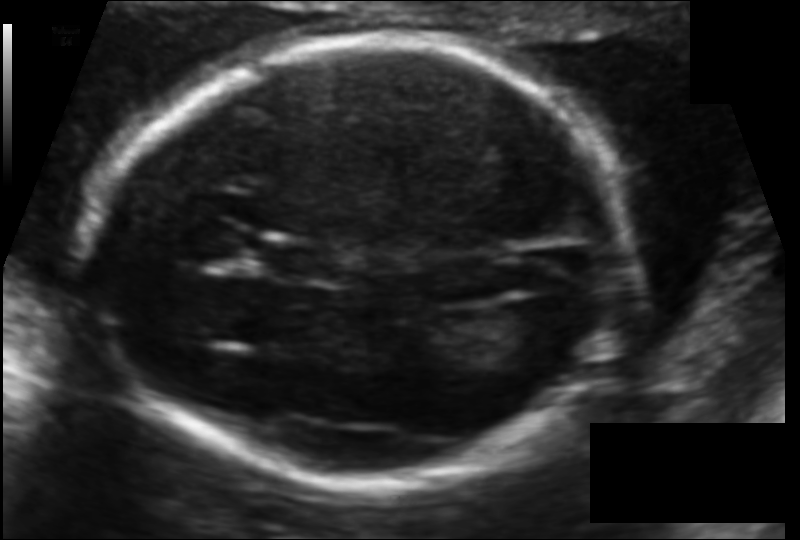
In this fetal head ultrasound, give bounding boxes for the head outline, cavum septum pellucidum (CSP), and lateral ventricle (LV), where visible. Image width: 85.1 mm.

Head: [89,39,629,484]
CSP: [267,244,331,281]